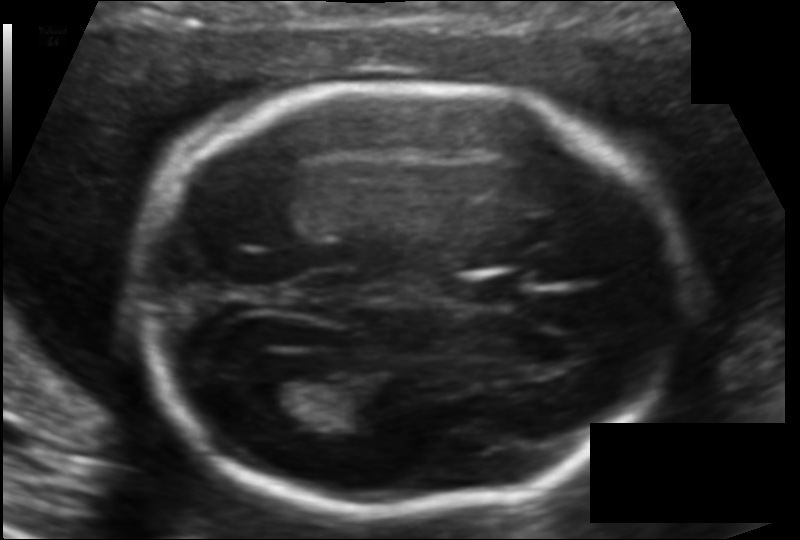
Fetal head ultrasound. Image width: 94.1 mm. Locate the lateral ventricle.

Lateral ventricle: [248,372,340,428]